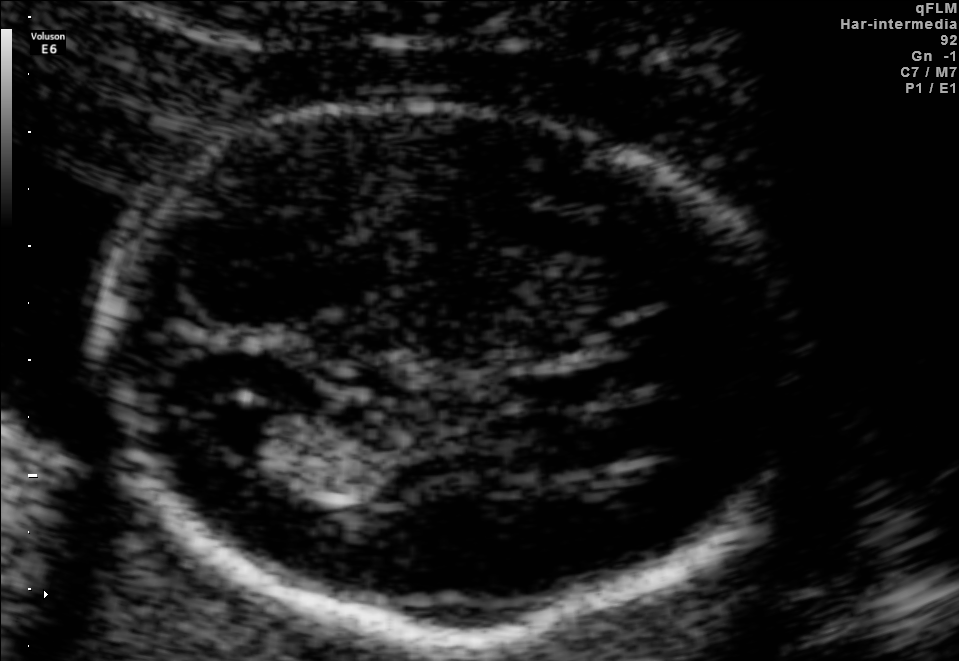
Fetal brain, trans-ventricular plane. Where is the fetal head?

Head bounding box: [83,92,806,649]